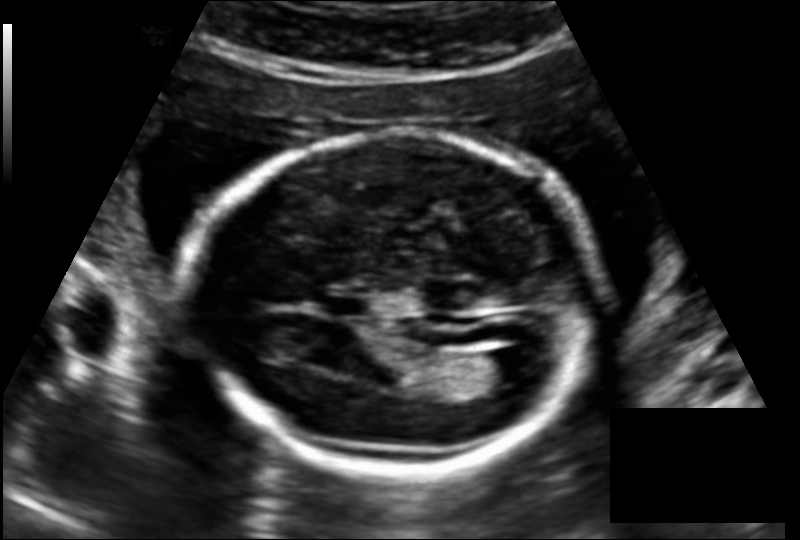
In this fetal head ultrasound, give bounding boxes for the head outline, cavum septum pellucidum (CSP), and lateral ventricle (LV), where visible. Image width: 115.9 mm.

Head: [191,131,602,473]
CSP: [322,295,368,318]
Lateral ventricle: [470,344,536,389]